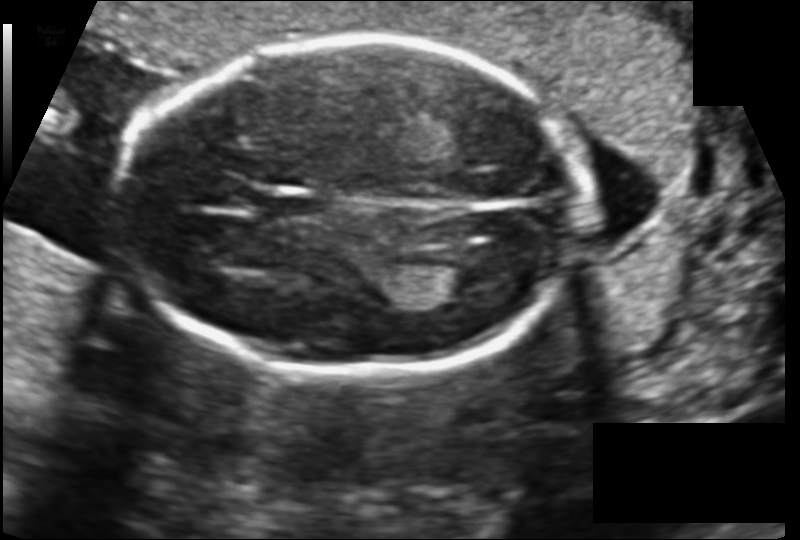
Estimate the fetal head circumference from this 2D ultrasound. Image width: 102.7 mm.

Head circumference: 166.6 mm.